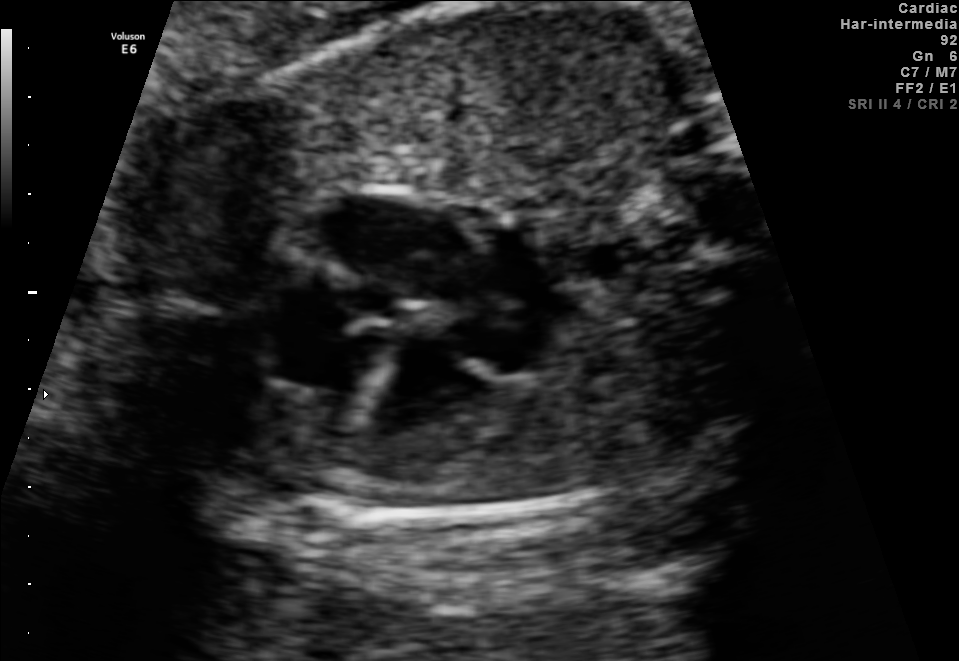
Identify the standard plane in this ultrasound image: fetal abdomen, fetal brain, fetal femur, fetal thorax, maternal cervix, or other. If it's fetal brain and one of the three standard brain planes (trans-thalamic, trans-cerebellum, trans-ventricular), name which.

Fetal thorax